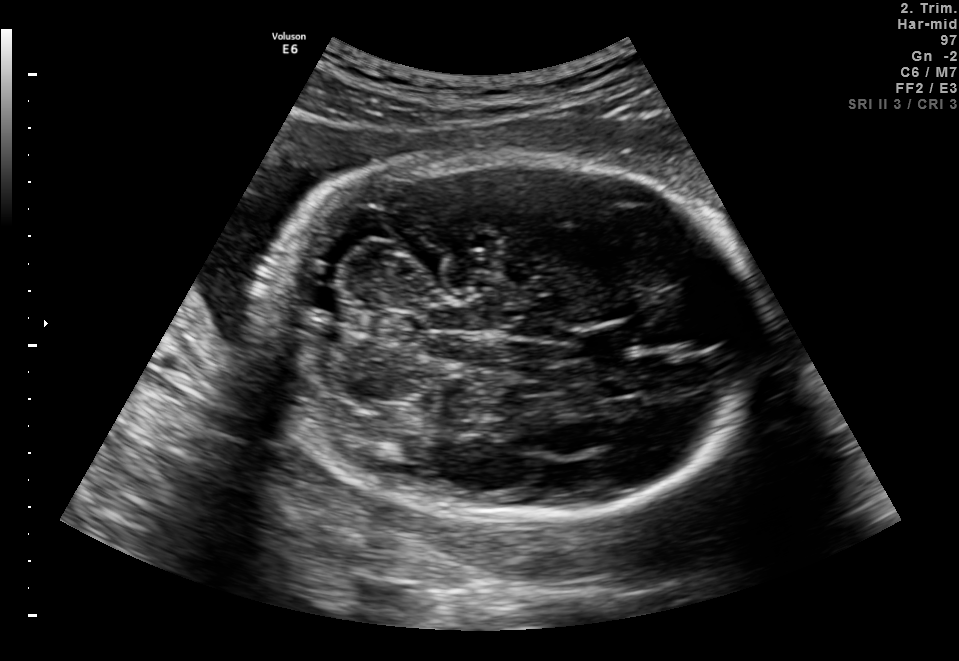
In this fetal brain, trans-cerebellum plane, give the bounding box of the cavum septum pellucidum.

[568,318,638,362]